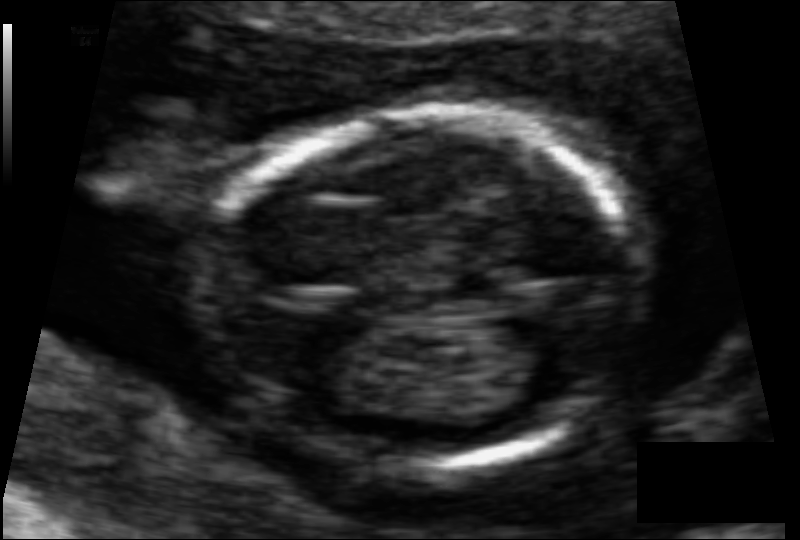
Fetal head ultrasound. Image width: 52.3 mm. Locate the fetal head and, if visible, the cavum septum pellucidum (CSP) and lateral ventricle (LV). Give bounding boxes as [x1,y1,x2,y2].

Head: [206,109,642,475]